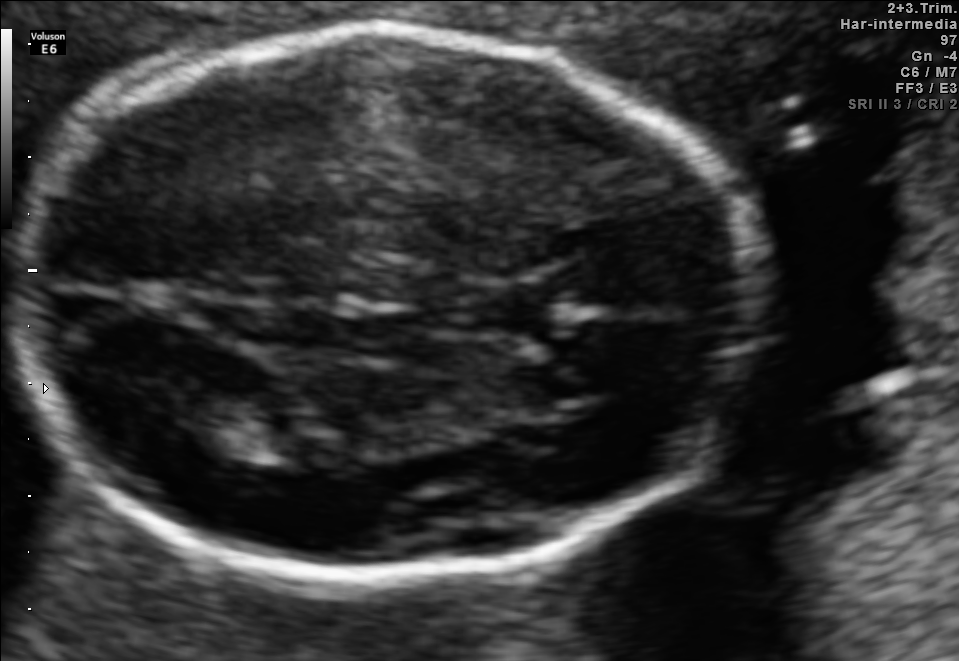
Identify the standard plane in this ultrasound image: fetal abdomen, fetal brain, fetal femur, fetal thorax, maternal cervix, or other. If it's fetal brain and one of the three standard brain planes (trans-thalamic, trans-cerebellum, trans-ventricular), name which.

Fetal brain (trans-thalamic plane)